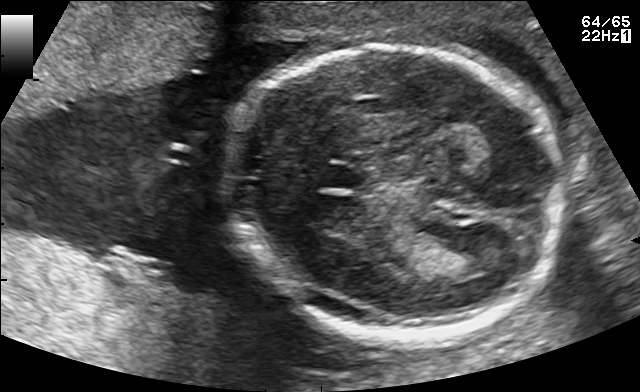
Which standard ultrasound plane is shown: fetal abdomen, fetal brain, fetal femur, fetal thorax, maternal cervix, or other? If it's fetal brain and one of the three standard brain planes (trans-thalamic, trans-cerebellum, trans-ventricular), name which.

Fetal brain (trans-thalamic plane)